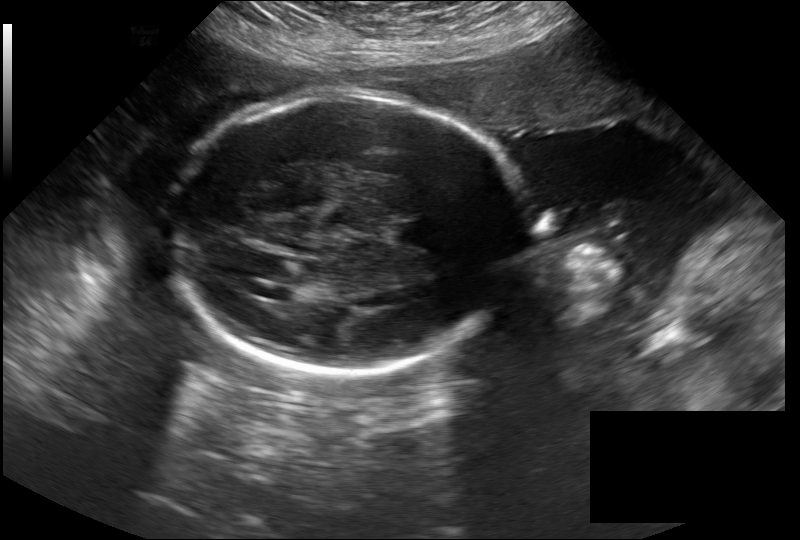
Measure the fetal head circumference shown in this ultrasound image. Image width: 223.0 mm.

Head circumference: 288.0 mm.